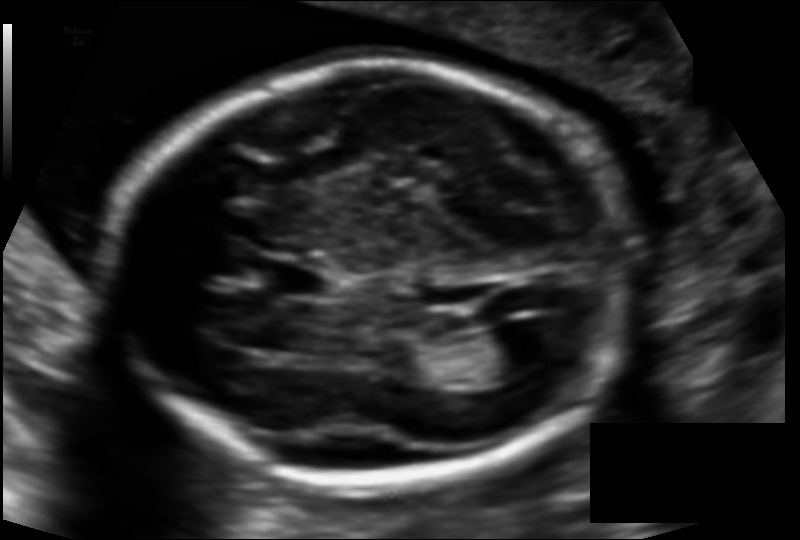
From this fetal ultrasound, estimate the head circumference (image width 96.7 mm).

Head circumference: 184.4 mm.